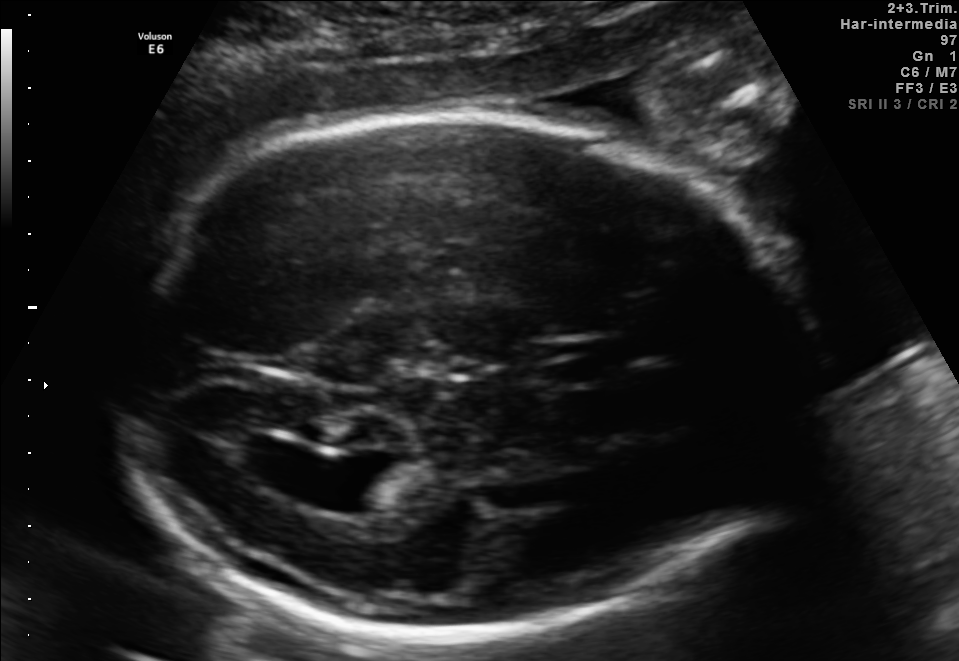
In this fetal brain, trans-ventricular plane, give the bounding box of the lateral ventricle.

[291,451,385,514]